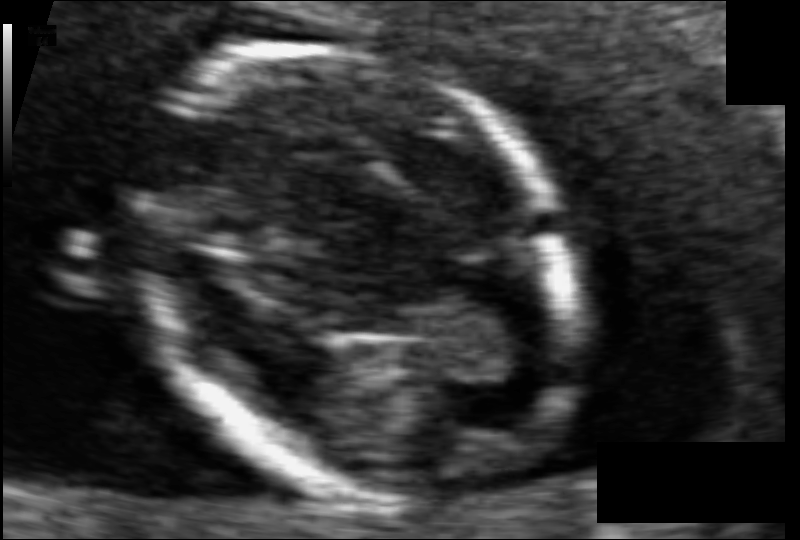
In this fetal head ultrasound, give bounding boxes for the head outline, cavum septum pellucidum (CSP), and lateral ventricle (LV), where visible. Image width: 48.9 mm.

Head: [137,47,568,498]